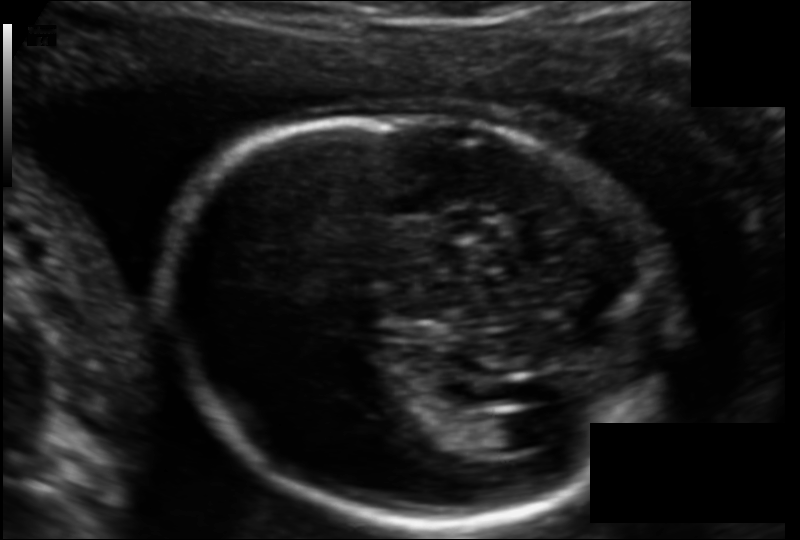
In this fetal head ultrasound, give the bounding box of the fetal head. Image width: 98.5 mm.

[172,113,668,524]